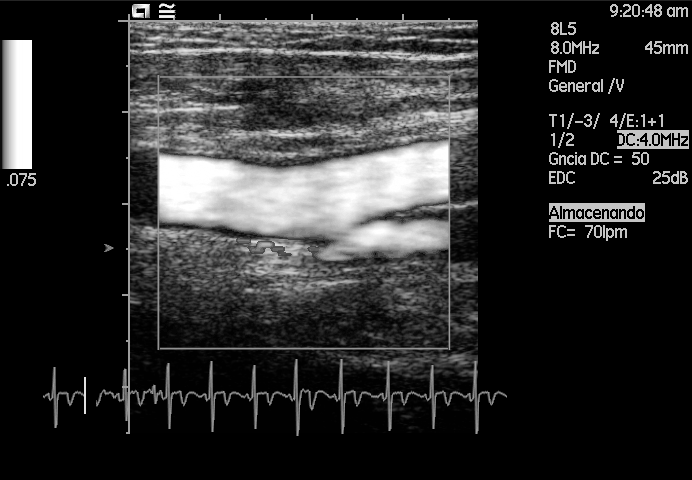
Classify this ultrasound image as one of these — fetal abdomen, fetal brain, fetal femur, fetal thorax, maternal cervix, or other. If it's fetal brain and one of the three standard brain planes (trans-thalamic, trans-cerebellum, trans-ventricular), name which.

Other